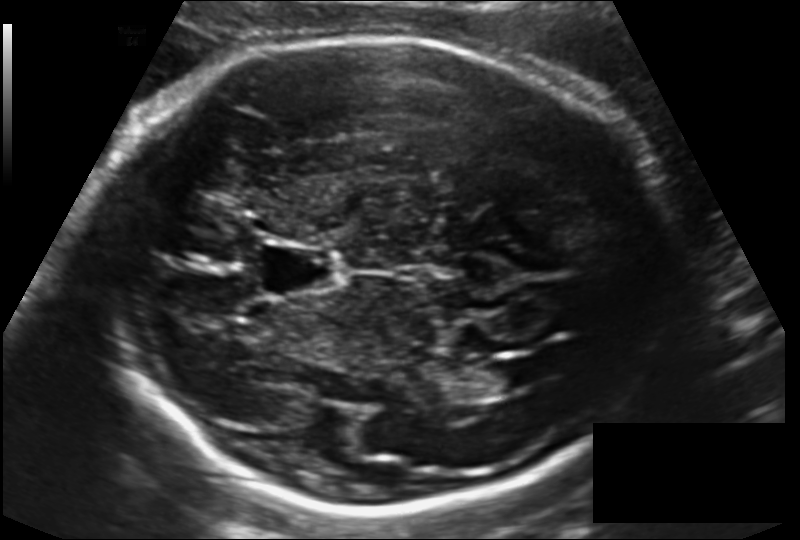
Fetal head ultrasound. Image width: 123.9 mm. Where is the cavum septum pellucidum?

CSP bounding box: [259,245,341,294]